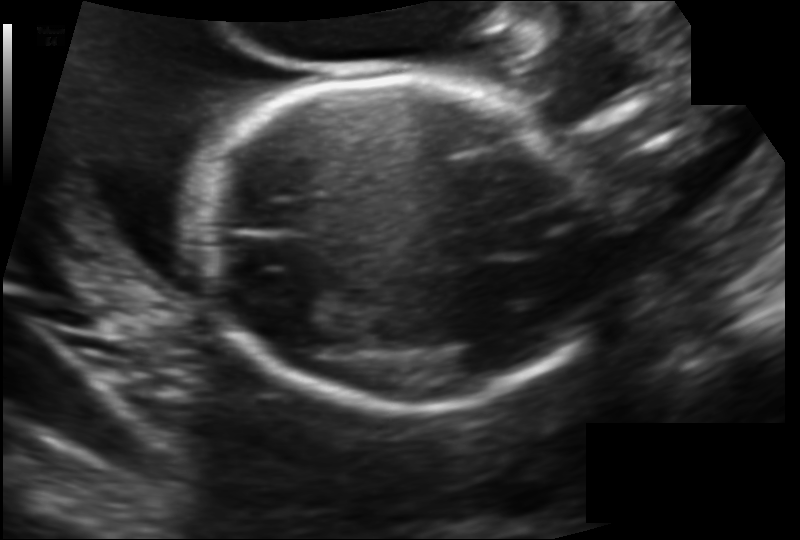
What is the fetal head circumference? Image width is 110.4 mm.

165.2 mm